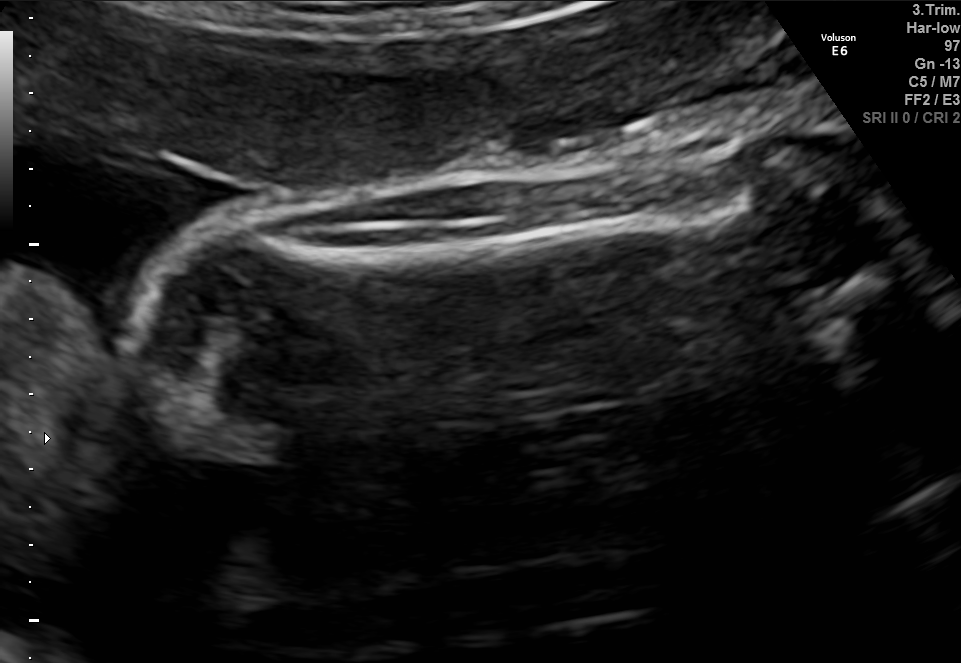
This is a 2D ultrasound frame. Does it show fetal abdomen, fetal brain, fetal femur, fetal thorax, maternal cervix, or other? If it's fetal brain and one of the three standard brain planes (trans-thalamic, trans-cerebellum, trans-ventricular), name which.

Fetal femur